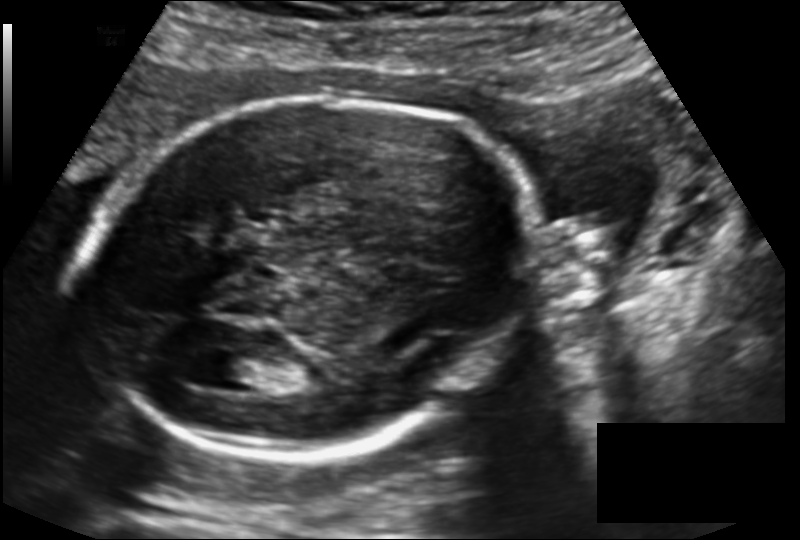
Fetal head ultrasound. Image width: 114.3 mm. Locate the fetal head and, if visible, the cavum septum pellucidum (CSP) and lateral ventricle (LV). Give bounding boxes as [x1,y1,x2,y2].

Head: [86,95,542,452]
Lateral ventricle: [205,350,269,389]